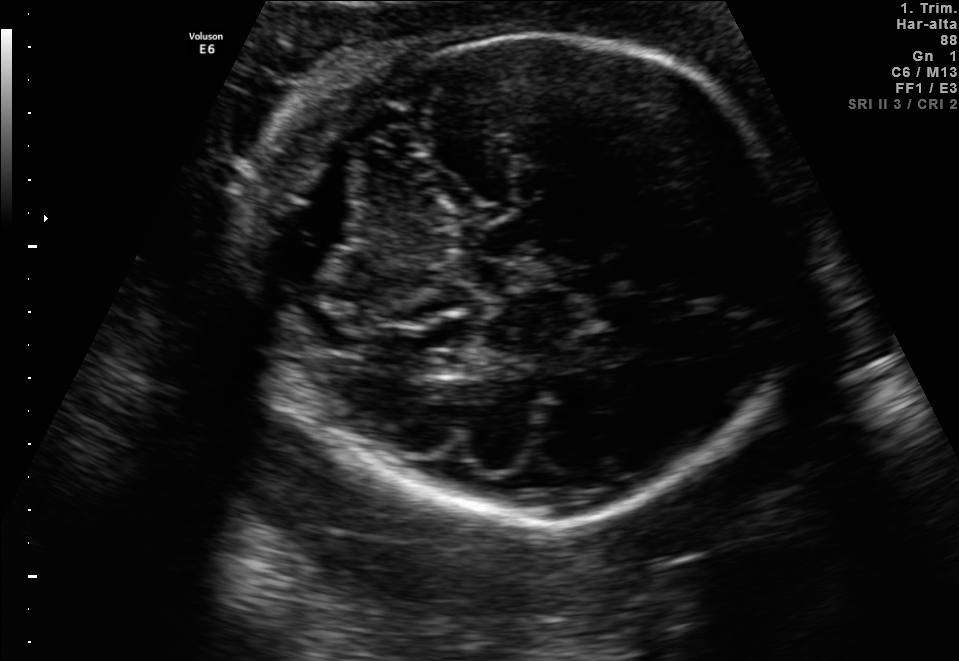
Fetal brain, trans-cerebellum plane. Locate the fetal head and, if visible, the cavum septum pellucidum (CSP) and lateral ventricle (LV). Give bounding boxes as [x1,y1,x2,y2].

Head: [249,34,800,521]